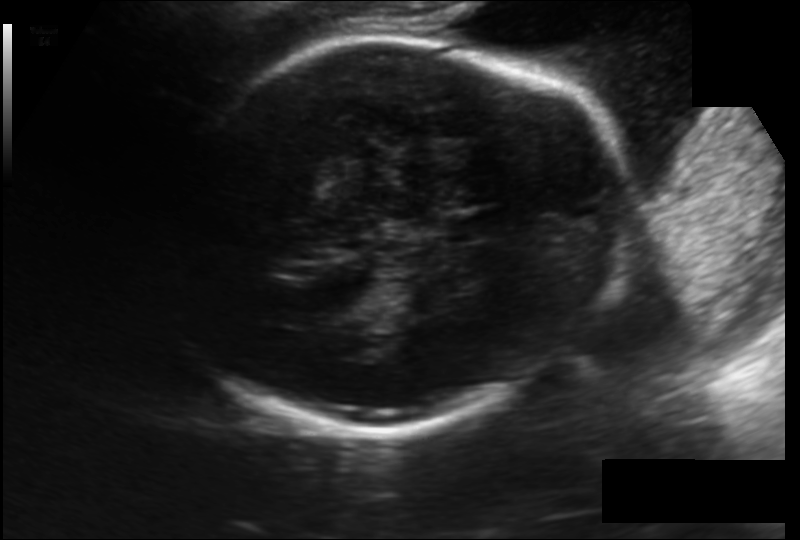
From this fetal ultrasound, estimate the head circumference (image width 139.5 mm).

Head circumference: 244.8 mm.